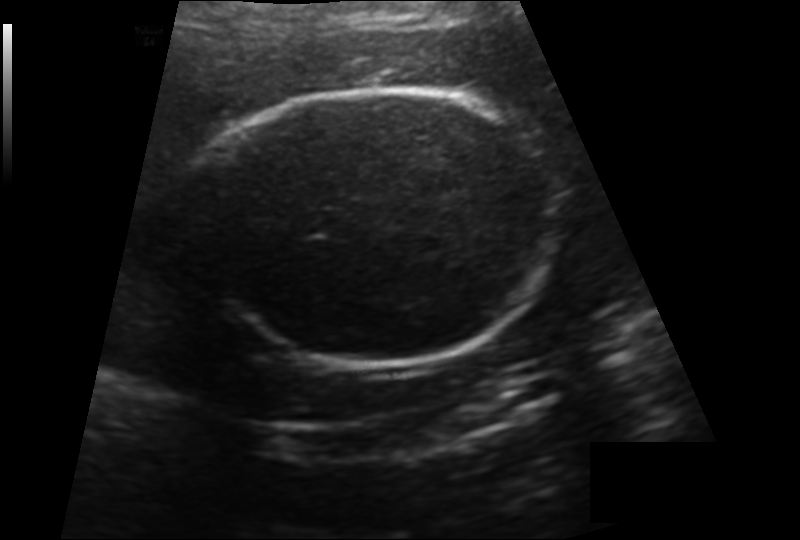
Fetal head ultrasound. Image width: 133.0 mm. Where is the fetal head?

Head bounding box: [199,87,552,364]